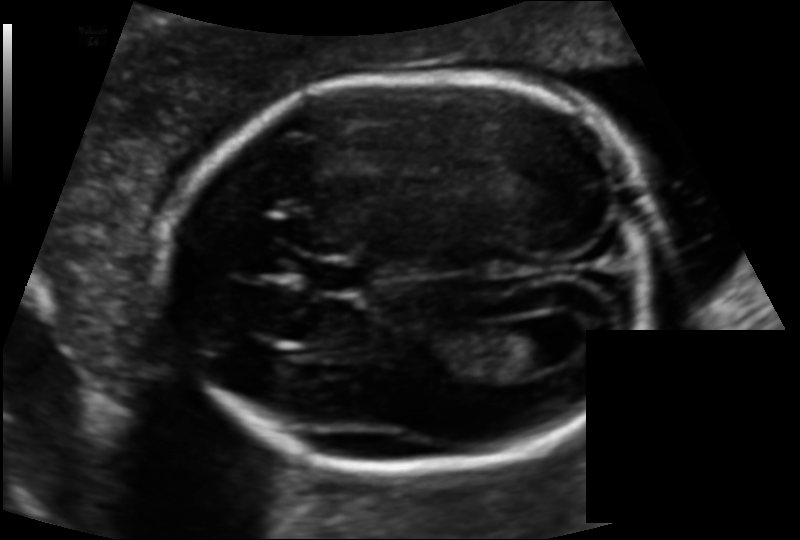
From this fetal ultrasound, estimate the head circumference (image width 95.5 mm).

Head circumference: 171.9 mm.